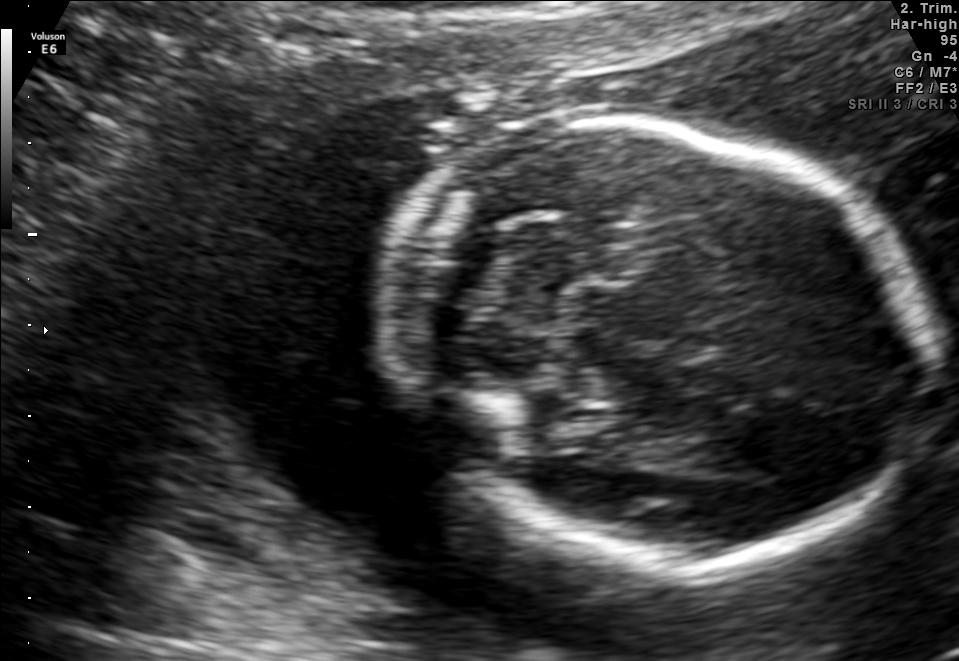
Fetal brain, trans-cerebellum plane. Give [x1,y1,x2,y2] bounding boxes for each visible structure among: fetal head, CSP, LV.

Head: [387,124,928,559]